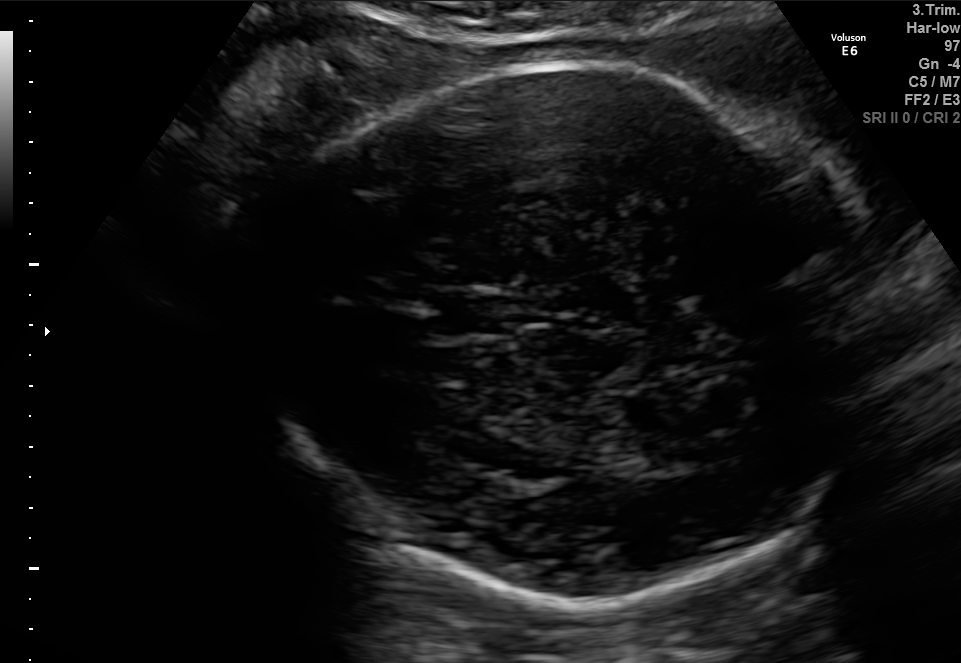
In this fetal brain, trans-thalamic plane, give the bounding box of the cavum septum pellucidum.

[425,295,512,334]